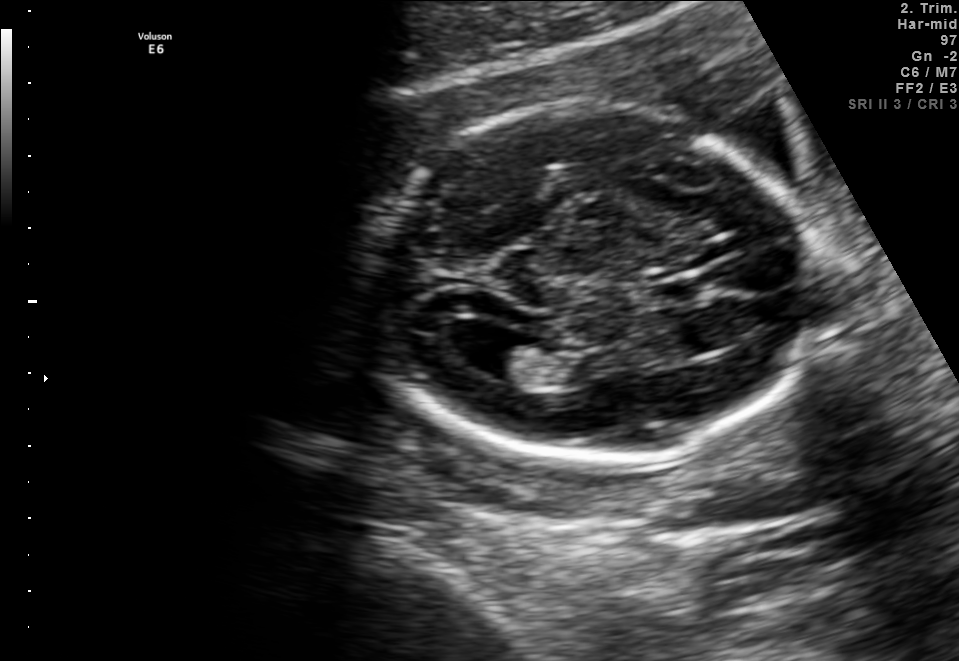
Identify the standard plane in this ultrasound image: fetal abdomen, fetal brain, fetal femur, fetal thorax, maternal cervix, or other. If it's fetal brain and one of the three standard brain planes (trans-thalamic, trans-cerebellum, trans-ventricular), name which.

Fetal brain (trans-ventricular plane)